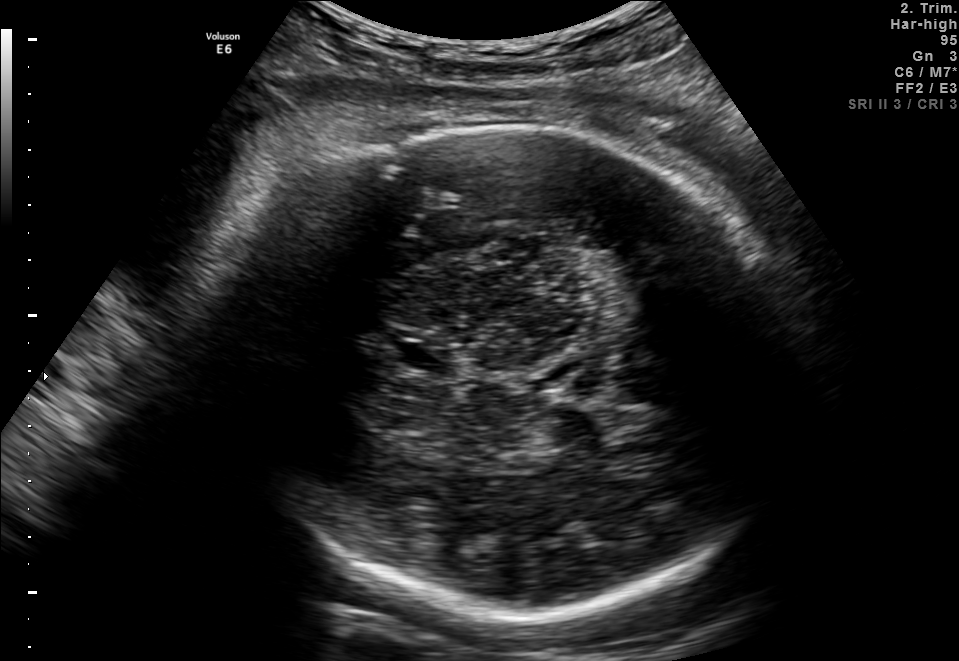
Fetal brain, trans-thalamic plane. Locate the fetal head.

Head: [227,129,798,614]